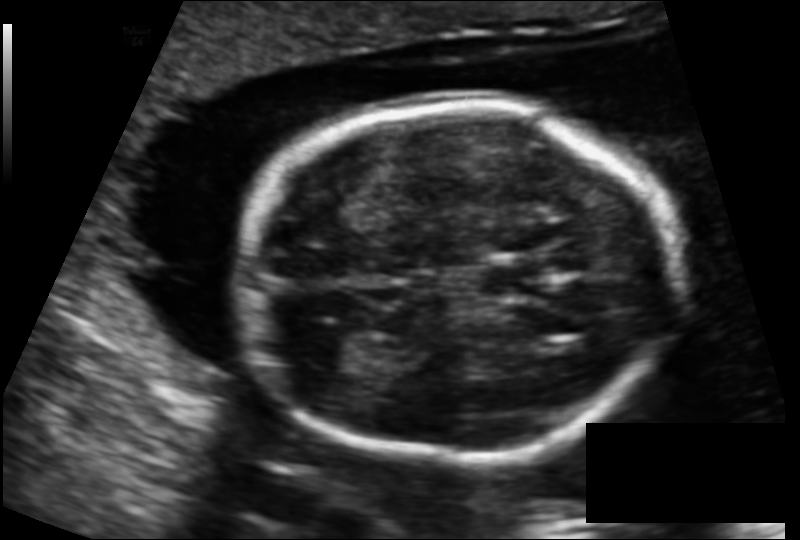
Measure the fetal head circumference shown in this ultrasound image. Image width: 104.4 mm.

Head circumference: 166.7 mm.